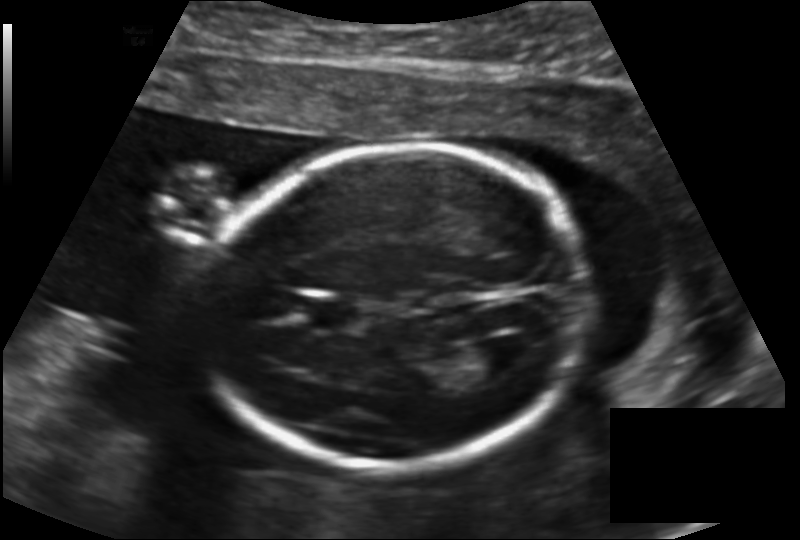
In this fetal head ultrasound, give the bounding box of the cavum septum pellucidum. Image width: 117.6 mm.

[308,298,360,329]